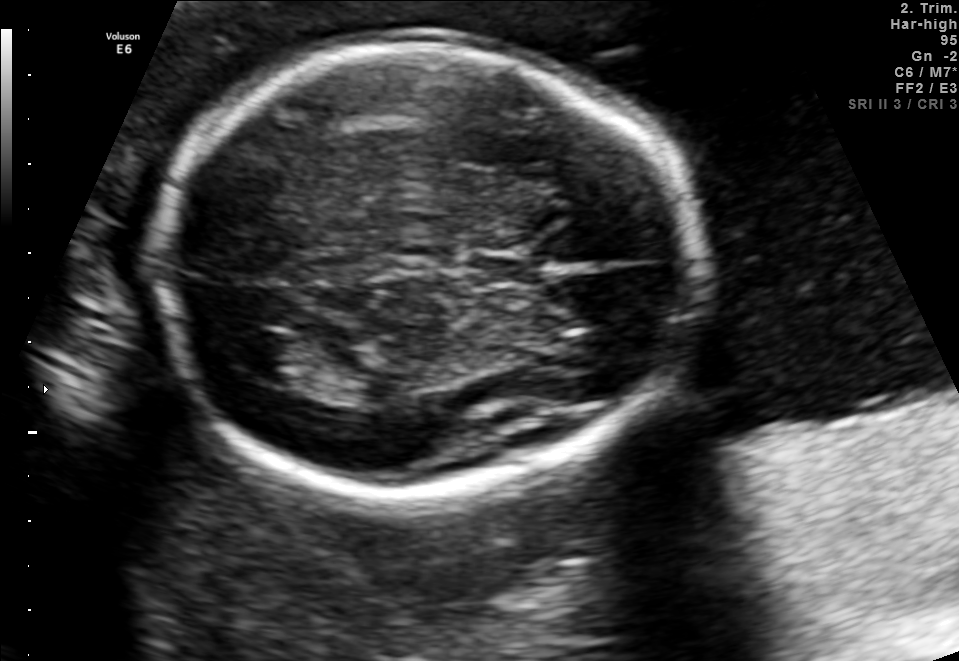
In this fetal brain, trans-thalamic plane, give bounding boxes for the head outline, cavum septum pellucidum (CSP), and lateral ventricle (LV), where visible.

Head: [151,41,698,496]
CSP: [471,252,535,285]
Lateral ventricle: [217,320,303,386]